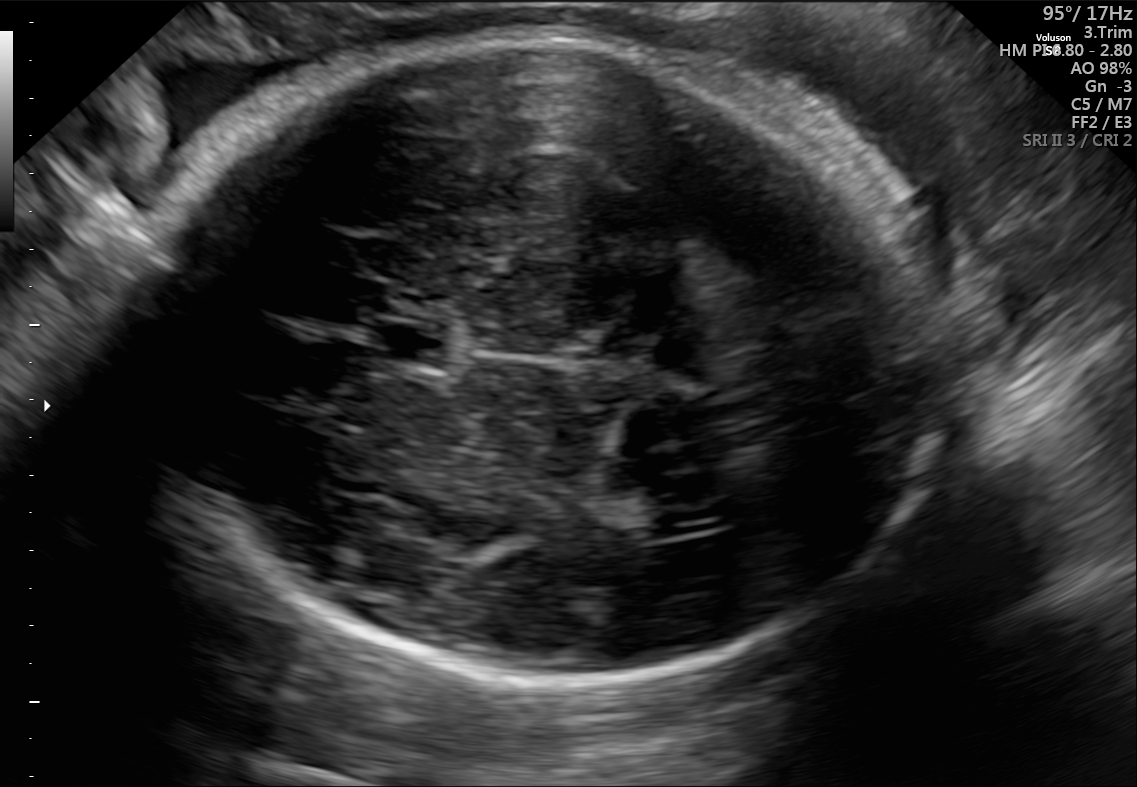
Classify this ultrasound image as one of these — fetal abdomen, fetal brain, fetal femur, fetal thorax, maternal cervix, or other. If it's fetal brain and one of the three standard brain planes (trans-thalamic, trans-cerebellum, trans-ventricular), name which.

Fetal brain (trans-ventricular plane)